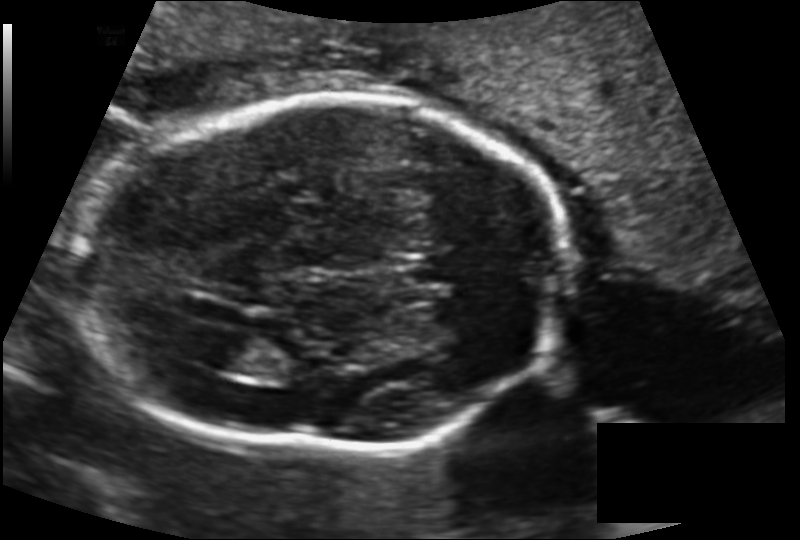
In this fetal head ultrasound, give the bounding box of the fetal head. Image width: 114.0 mm.

[78,96,572,452]